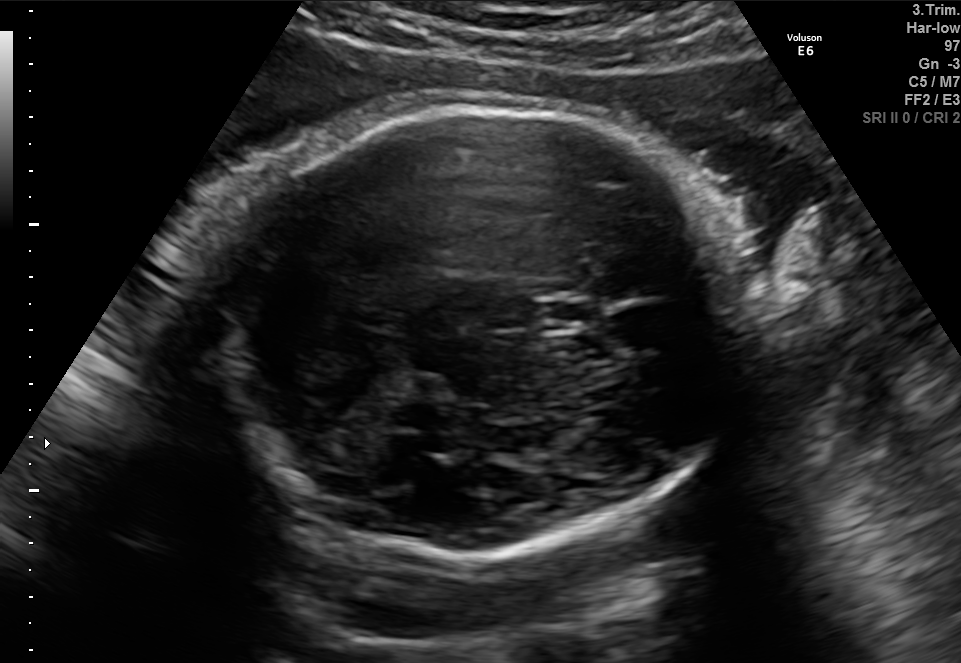
Fetal brain, trans-thalamic plane. Where is the cavum septum pellucidum?

CSP bounding box: [534,299,596,330]